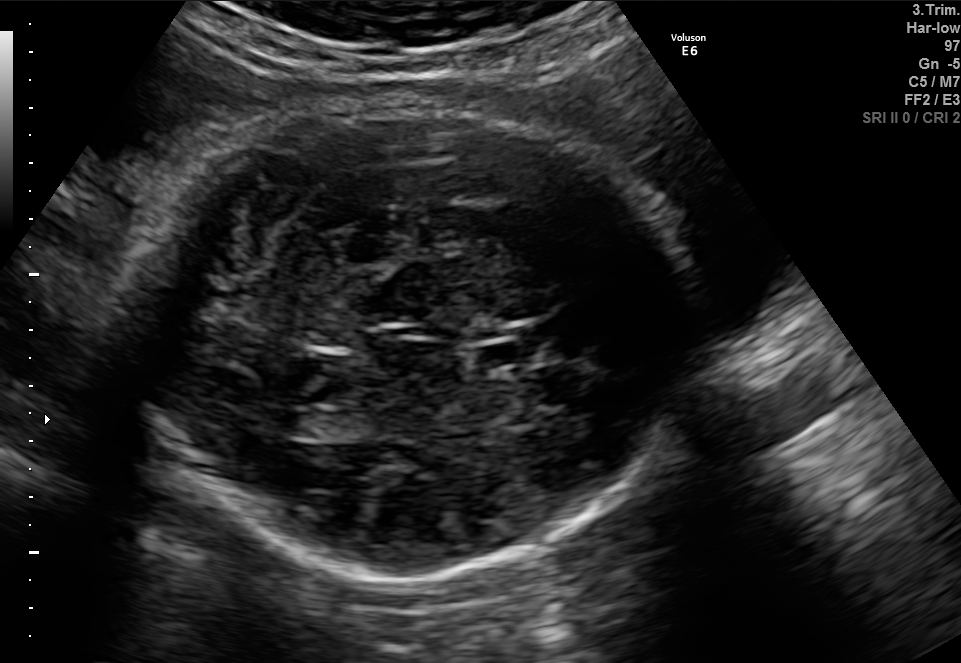
Fetal brain, trans-ventricular plane. Where is the lateral ventricle?

Lateral ventricle bounding box: [262,409,310,436]